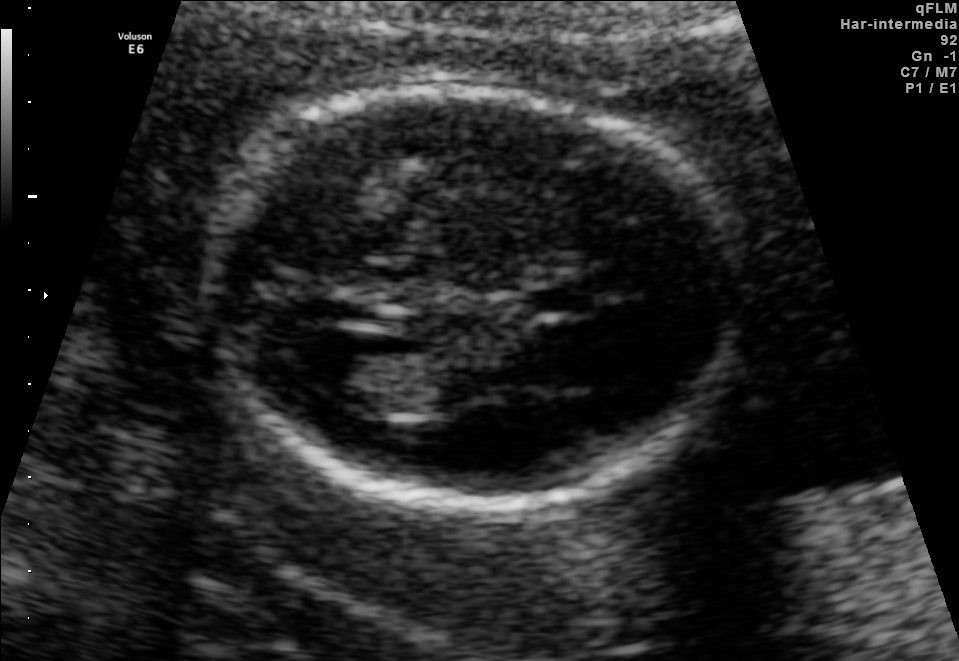
Fetal brain, trans-ventricular plane. Give [x1,y1,x2,y2] bounding boxes for each visible structure among: fetal head, CSP, LV.

Head: [183,78,772,515]
CSP: [523,288,597,313]
Lateral ventricle: [285,333,400,408]